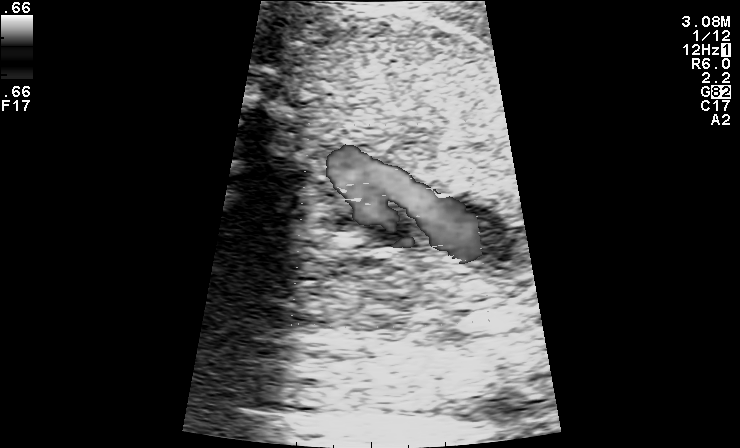
Identify the standard plane in this ultrasound image: fetal abdomen, fetal brain, fetal femur, fetal thorax, maternal cervix, or other. If it's fetal brain and one of the three standard brain planes (trans-thalamic, trans-cerebellum, trans-ventricular), name which.

Other